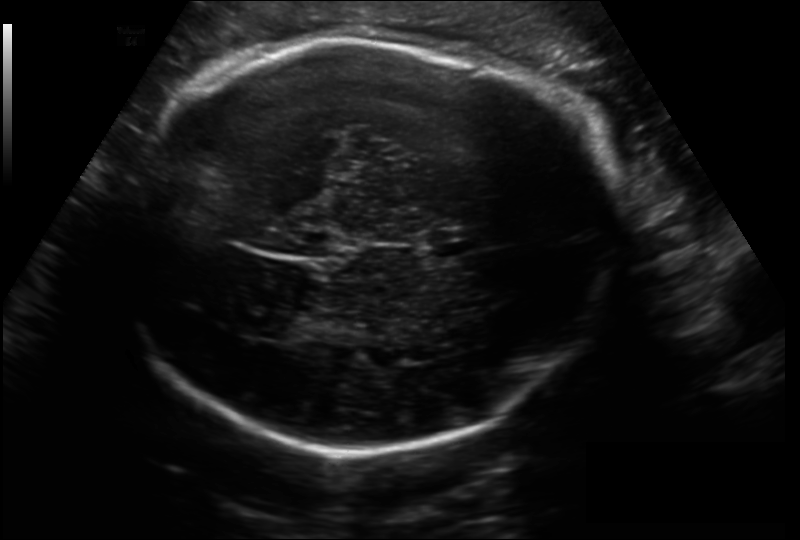
Estimate the fetal head circumference from this 2D ultrasound.

Head circumference: 300.0 mm (image width 164.9 mm).